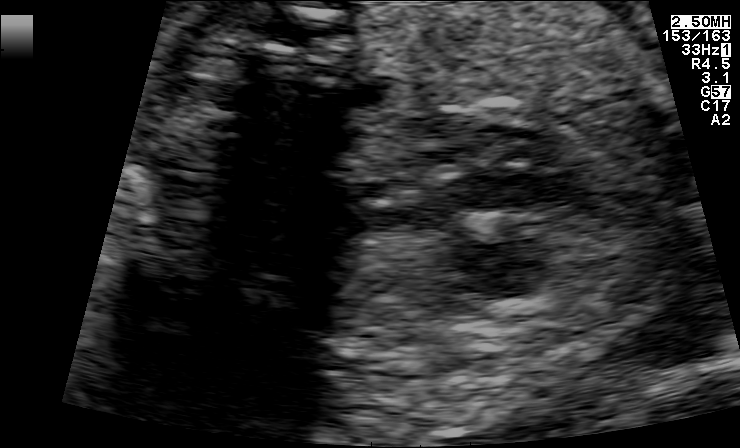
This is a 2D ultrasound frame. Does it show fetal abdomen, fetal brain, fetal femur, fetal thorax, maternal cervix, or other? If it's fetal brain and one of the three standard brain planes (trans-thalamic, trans-cerebellum, trans-ventricular), name which.

Other